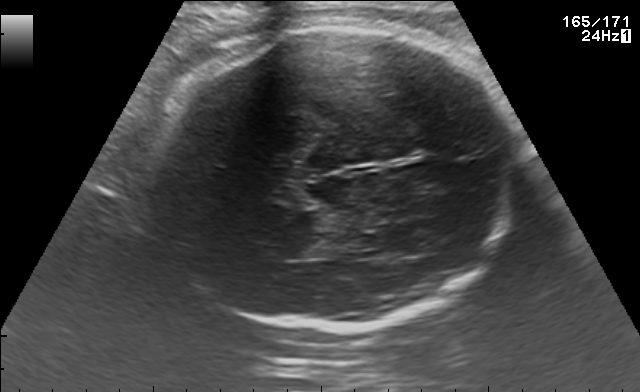
Fetal brain, trans-thalamic plane. Where is the fetal head?

Head bounding box: [142,21,515,332]